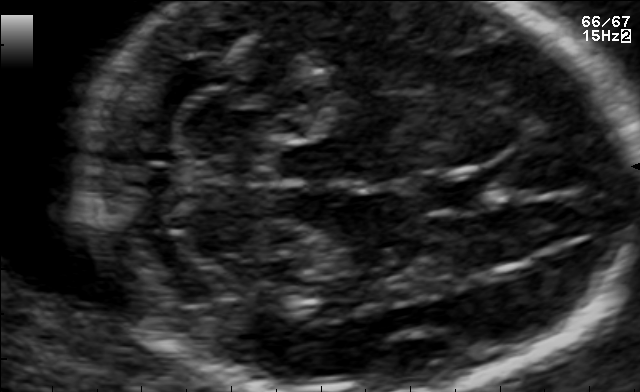
Fetal brain, trans-cerebellum plane. Locate the cavum septum pellucidum.

CSP: [415,163,504,219]